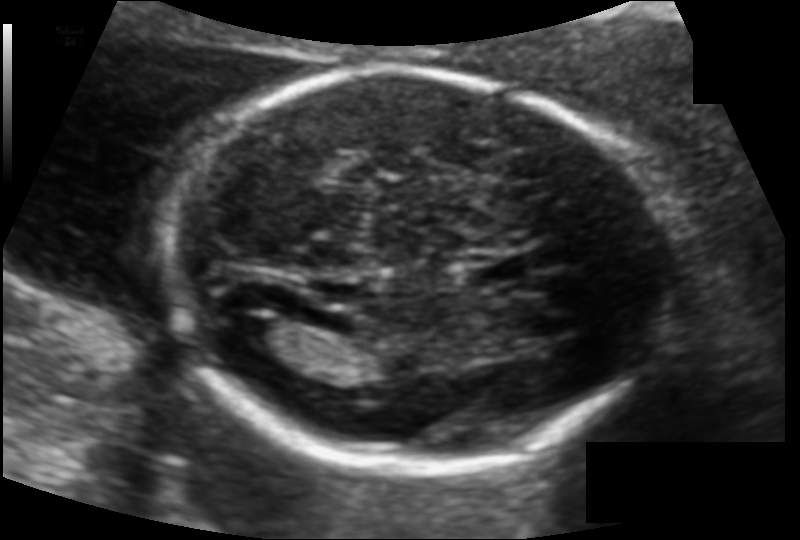
Fetal head ultrasound. Image width: 91.9 mm. Locate the fetal head.

Head: [164,70,666,465]